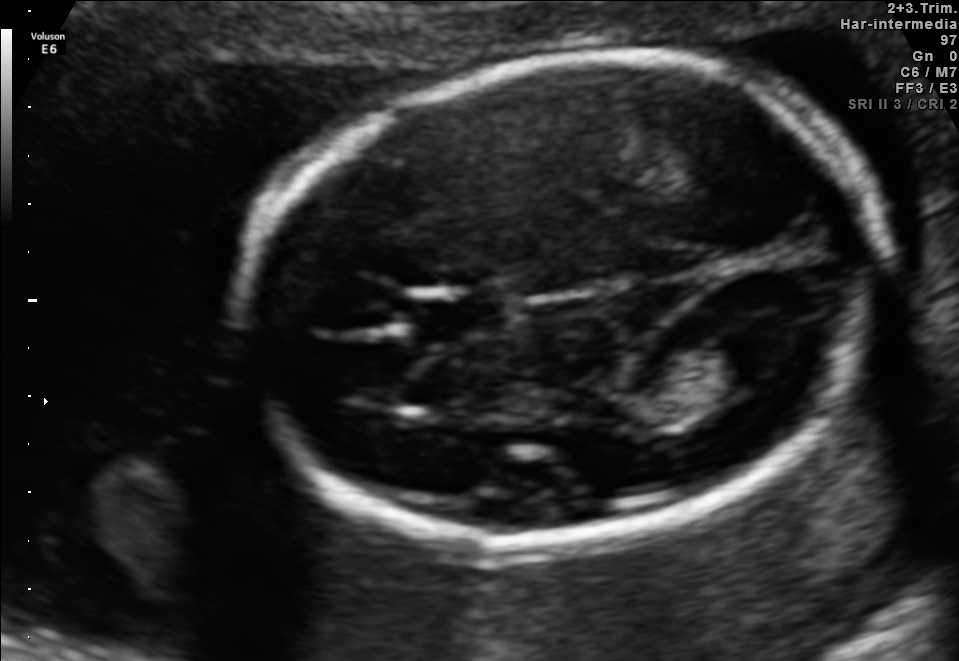
Fetal brain, trans-ventricular plane. Where is the lateral ventricle?

Lateral ventricle bounding box: [702,306,809,395]